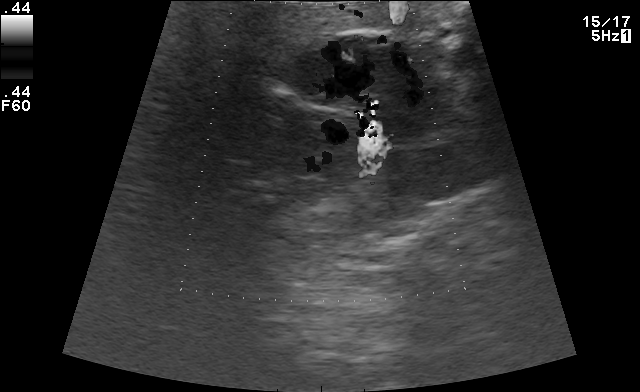
Identify the standard plane in this ultrasound image: fetal abdomen, fetal brain, fetal femur, fetal thorax, maternal cervix, or other. If it's fetal brain and one of the three standard brain planes (trans-thalamic, trans-cerebellum, trans-ventricular), name which.

Other